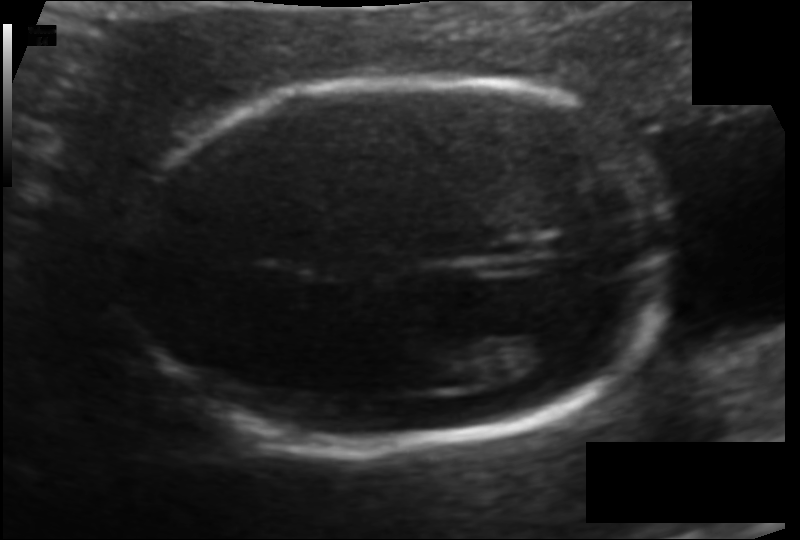
Fetal head ultrasound. Image width: 83.8 mm. Locate the fetal head and, if visible, the cavum septum pellucidum (CSP) and lateral ventricle (LV). Give bounding boxes as [x1,y1,x2,y2].

Head: [126,73,677,446]